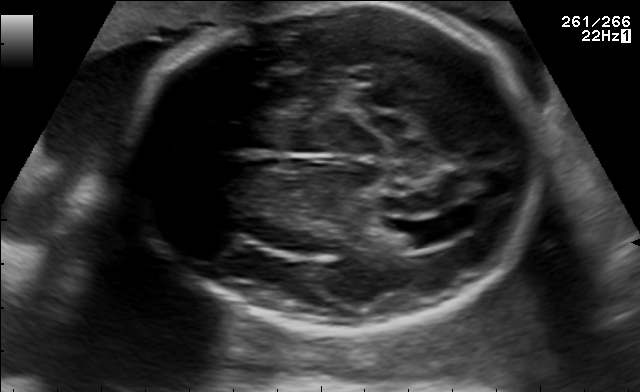
Which standard ultrasound plane is shown: fetal abdomen, fetal brain, fetal femur, fetal thorax, maternal cervix, or other? If it's fetal brain and one of the three standard brain planes (trans-thalamic, trans-cerebellum, trans-ventricular), name which.

Fetal brain (trans-ventricular plane)